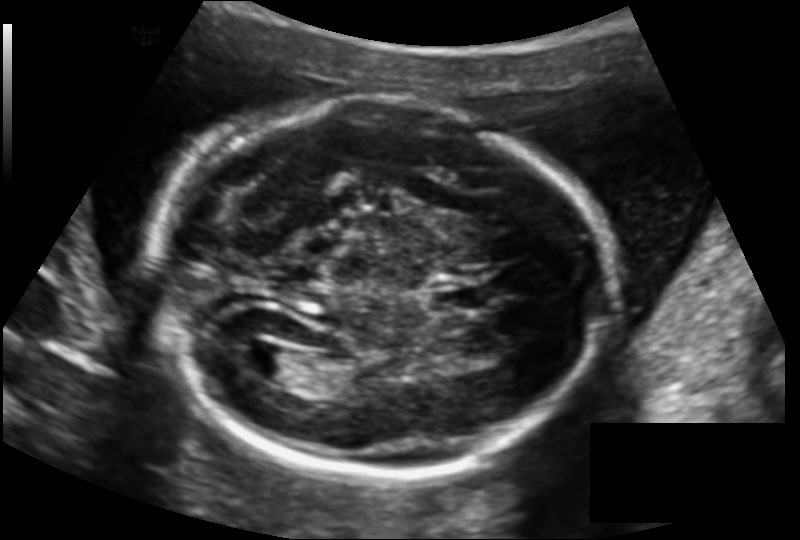
Measure the fetal head circumference shown in this ultrasound image. Image width: 116.1 mm.

Head circumference: 197.7 mm.